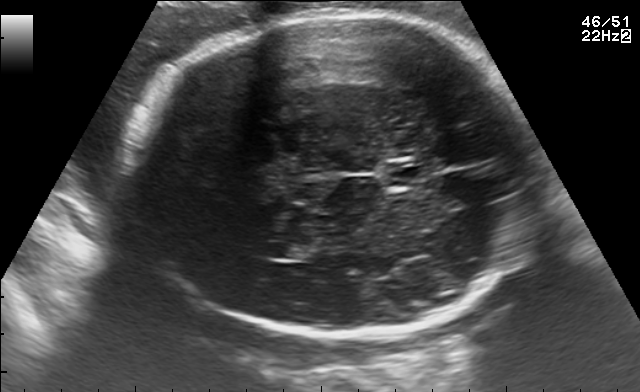
In this fetal brain, trans-thalamic plane, give bounding boxes for the head outline, cavum septum pellucidum (CSP), and lateral ventricle (LV), where visible.

Head: [125,17,539,336]
CSP: [387,161,427,187]
Lateral ventricle: [261,240,312,260]